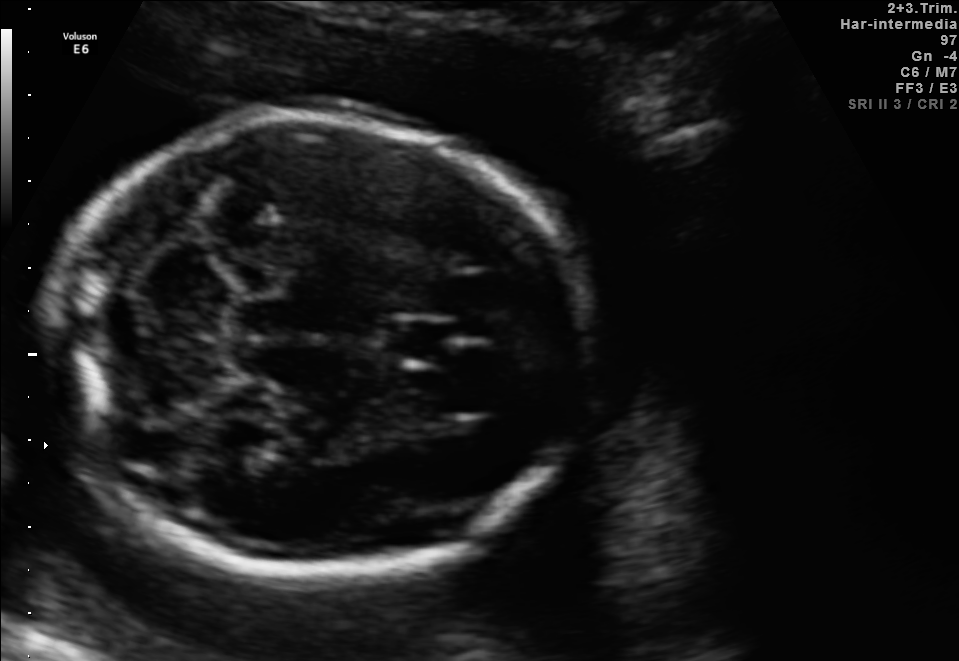
Fetal brain, trans-cerebellum plane. Where is the cavum septum pellucidum?

CSP bounding box: [382,316,451,366]